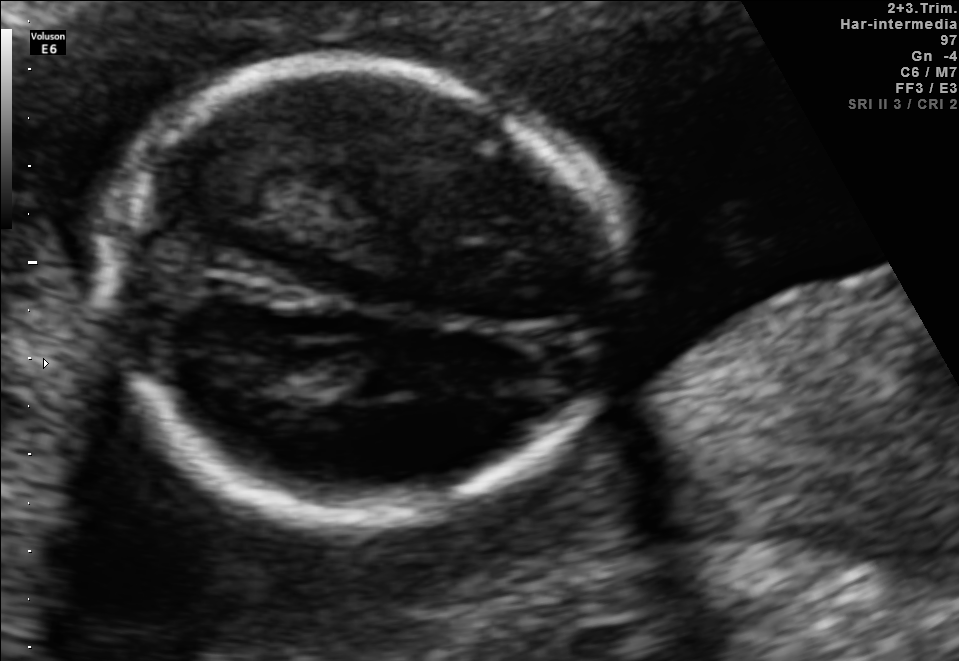
In this fetal brain, trans-thalamic plane, give bounding boxes for the head outline, cavum septum pellucidum (CSP), and lateral ventricle (LV), where visible.

Head: [99,66,624,527]